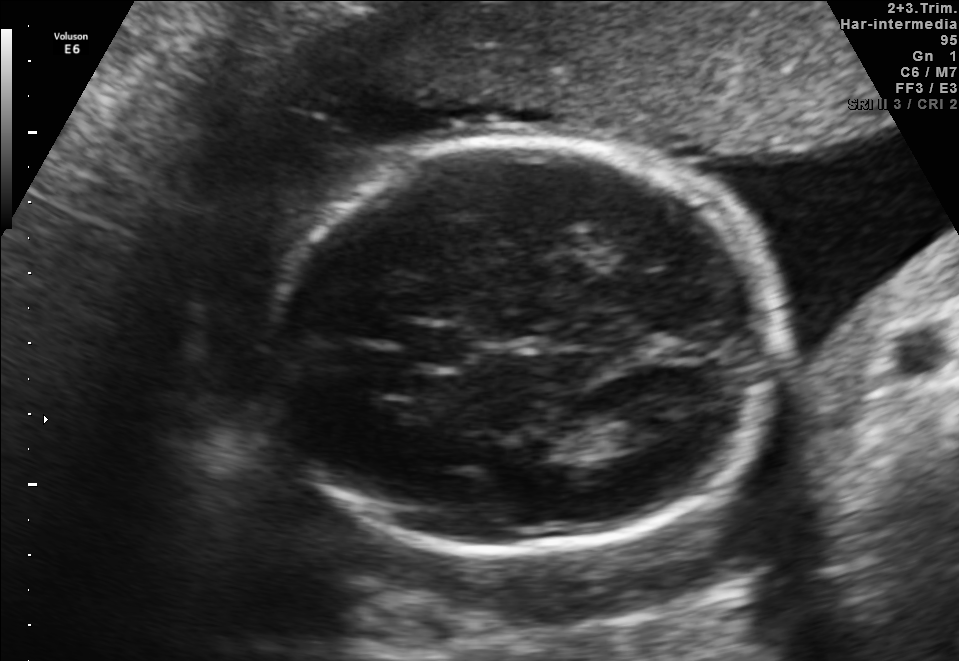
Fetal brain, trans-thalamic plane. Locate the cavum septum pellucidum.

CSP: [404,324,464,368]